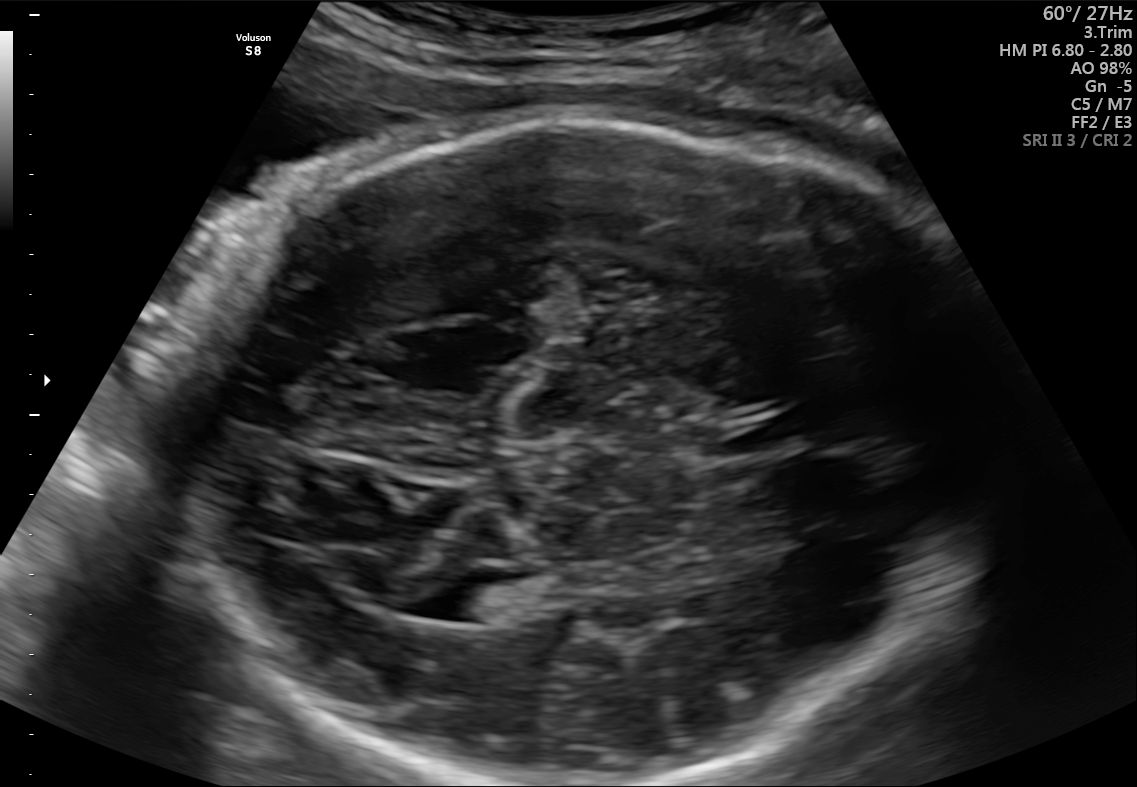
Fetal brain, trans-thalamic plane. Locate the lateral ventricle.

Lateral ventricle: [416,563,526,633]